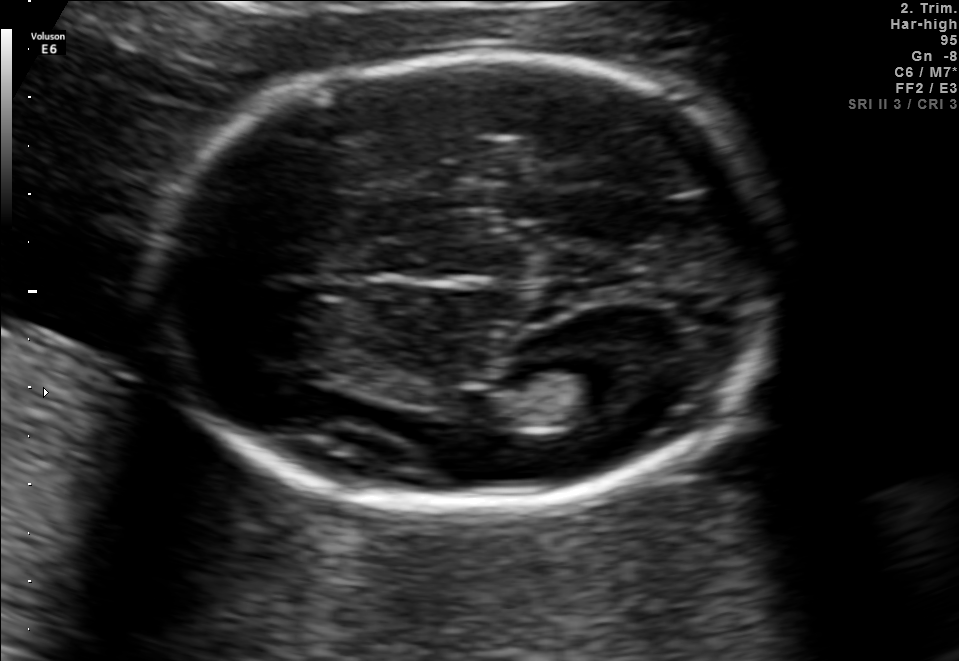
Fetal brain, trans-thalamic plane. Where is the fetal head?

Head bounding box: [144,54,773,511]